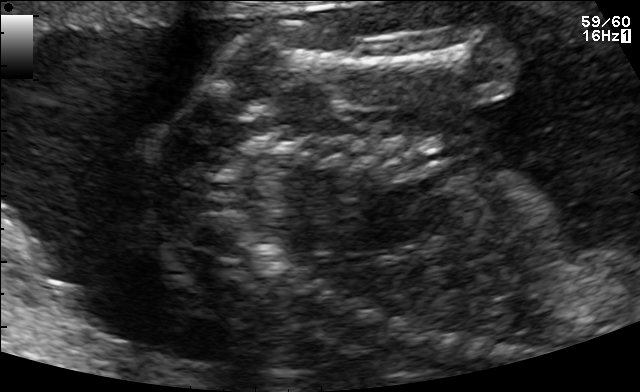
Identify the standard plane in this ultrasound image: fetal abdomen, fetal brain, fetal femur, fetal thorax, maternal cervix, or other. If it's fetal brain and one of the three standard brain planes (trans-thalamic, trans-cerebellum, trans-ventricular), name which.

Other